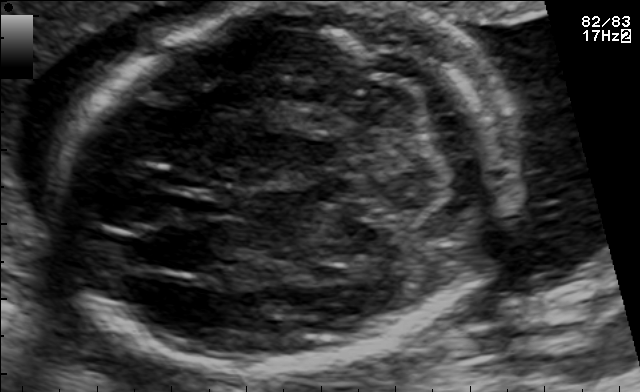
Which standard ultrasound plane is shown: fetal abdomen, fetal brain, fetal femur, fetal thorax, maternal cervix, or other? If it's fetal brain and one of the three standard brain planes (trans-thalamic, trans-cerebellum, trans-ventricular), name which.

Fetal brain (trans-cerebellum plane)